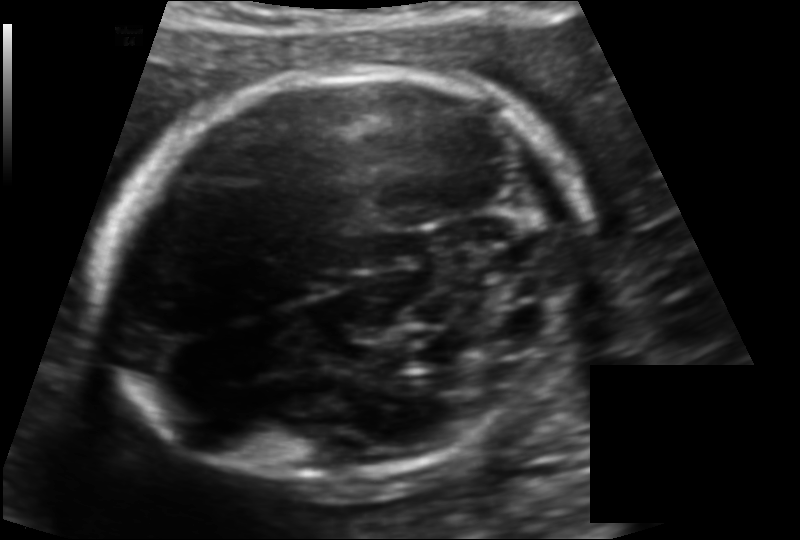
From this fetal ultrasound, estimate the head circumference (image width 100.1 mm).

Head circumference: 183.6 mm.